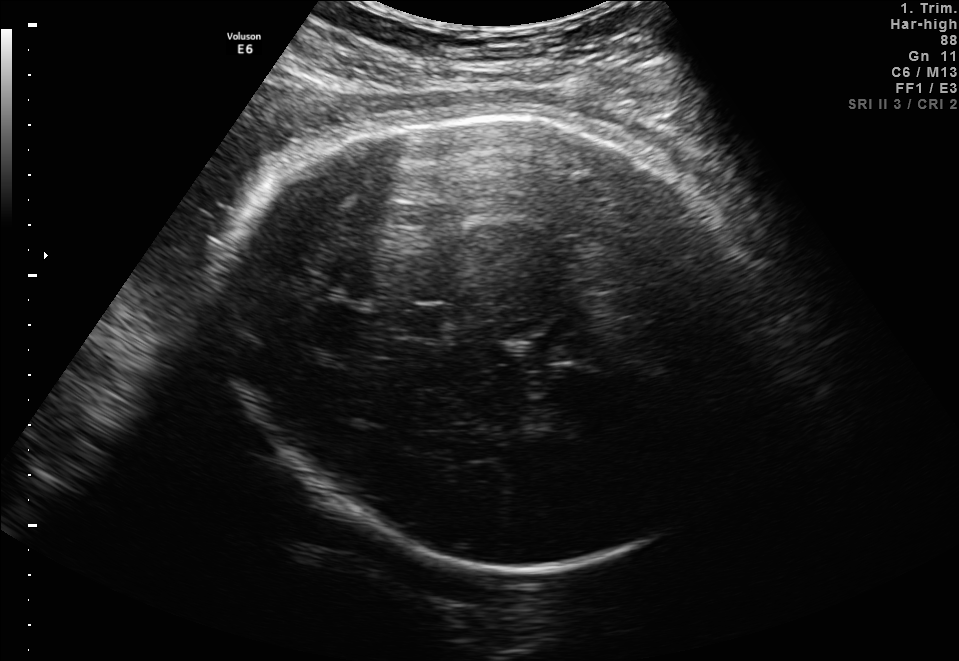
Fetal brain, trans-thalamic plane. Where is the fetal head?

Head bounding box: [214,104,777,565]